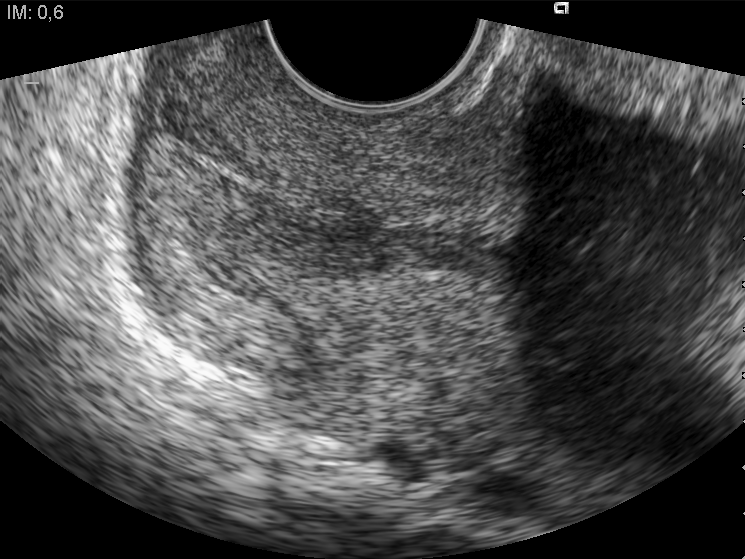
Identify the standard plane in this ultrasound image: fetal abdomen, fetal brain, fetal femur, fetal thorax, maternal cervix, or other. If it's fetal brain and one of the three standard brain planes (trans-thalamic, trans-cerebellum, trans-ventricular), name which.

Maternal cervix